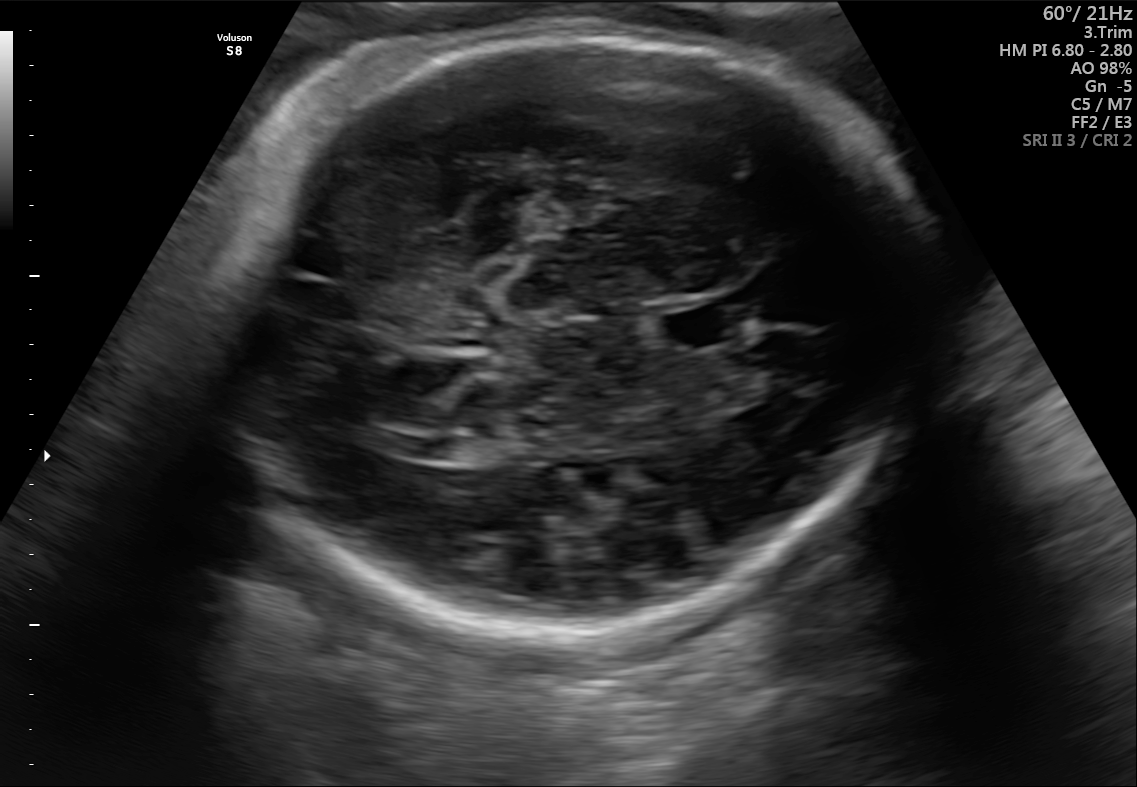
Fetal brain, trans-thalamic plane. Where is the lateral ventricle?

Lateral ventricle bounding box: [417,437,489,461]